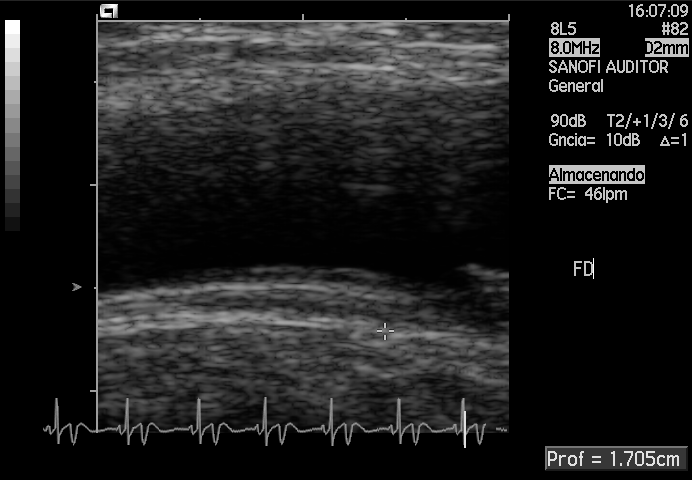
Which standard ultrasound plane is shown: fetal abdomen, fetal brain, fetal femur, fetal thorax, maternal cervix, or other? If it's fetal brain and one of the three standard brain planes (trans-thalamic, trans-cerebellum, trans-ventricular), name which.

Other